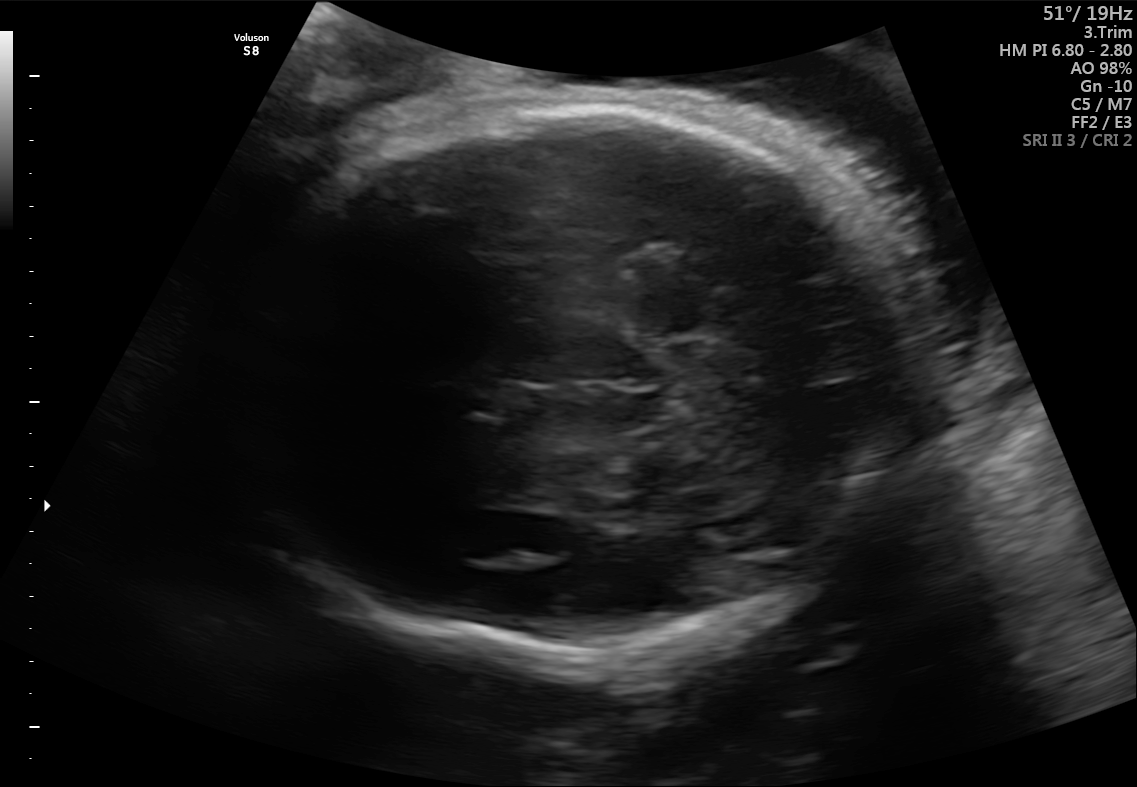
In this fetal brain, trans-thalamic plane, give the bounding box of the fetal head.

[210,98,934,656]